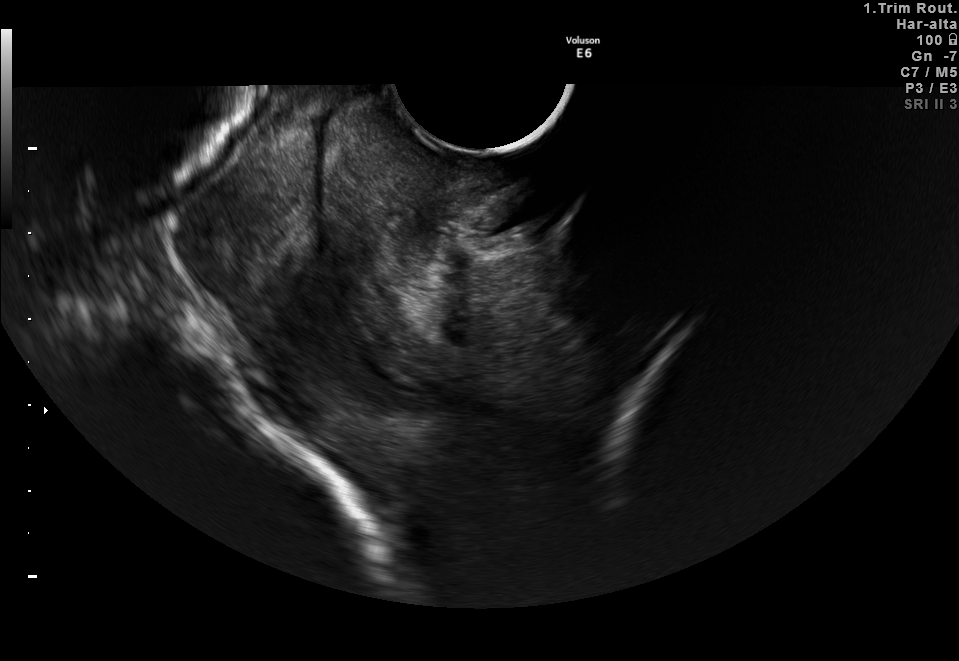
Which standard ultrasound plane is shown: fetal abdomen, fetal brain, fetal femur, fetal thorax, maternal cervix, or other? If it's fetal brain and one of the three standard brain planes (trans-thalamic, trans-cerebellum, trans-ventricular), name which.

Maternal cervix